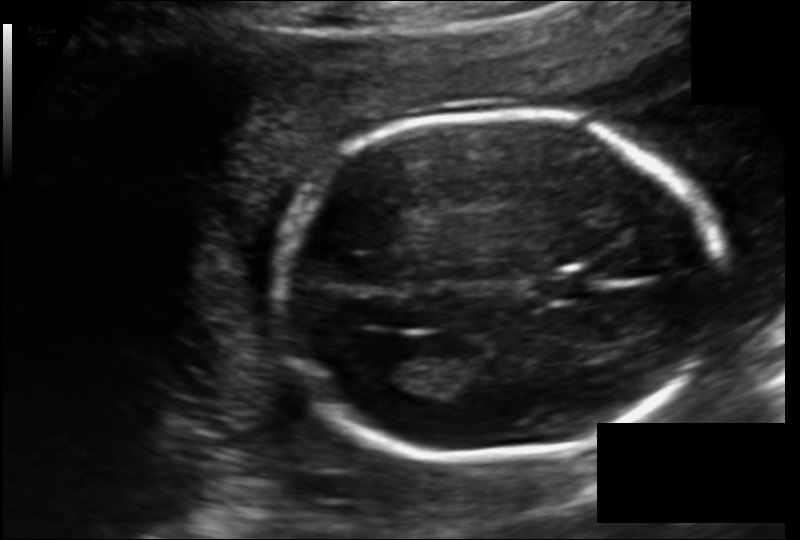
Measure the fetal head circumference shown in this ultrasound image. Image width: 107.8 mm.

Head circumference: 172.0 mm.